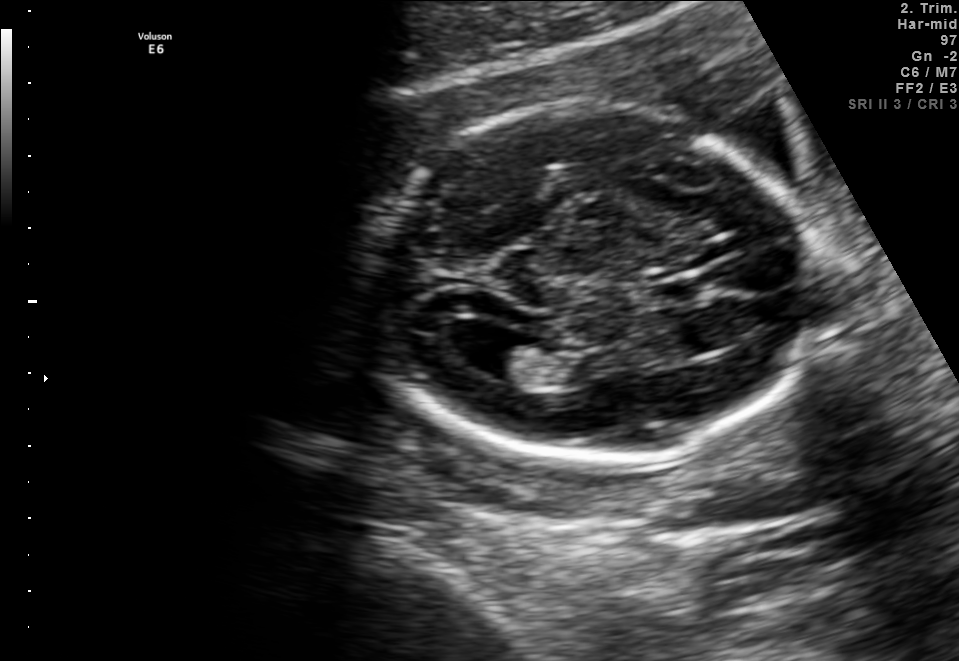
Fetal brain, trans-ventricular plane. Where is the cavum septum pellucidum?

CSP bounding box: [646,273,717,308]